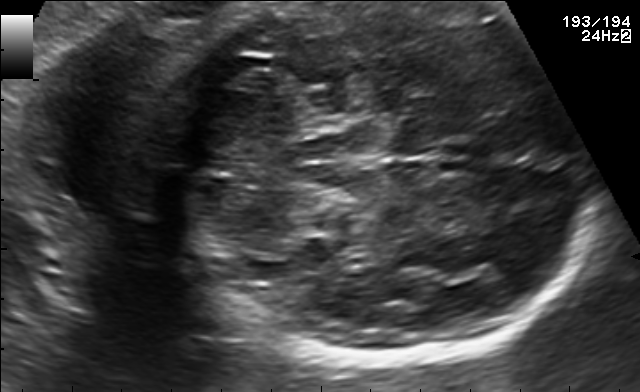
Identify the standard plane in this ultrasound image: fetal abdomen, fetal brain, fetal femur, fetal thorax, maternal cervix, or other. If it's fetal brain and one of the three standard brain planes (trans-thalamic, trans-cerebellum, trans-ventricular), name which.

Fetal brain (trans-cerebellum plane)